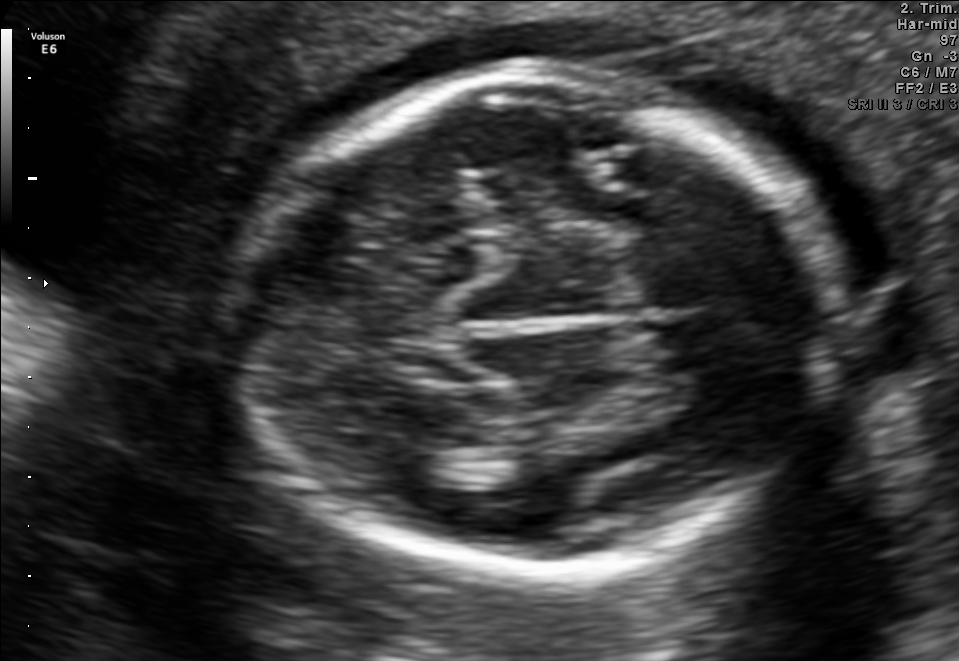
Fetal brain, trans-thalamic plane. Where is the fetal head?

Head bounding box: [233,78,838,569]